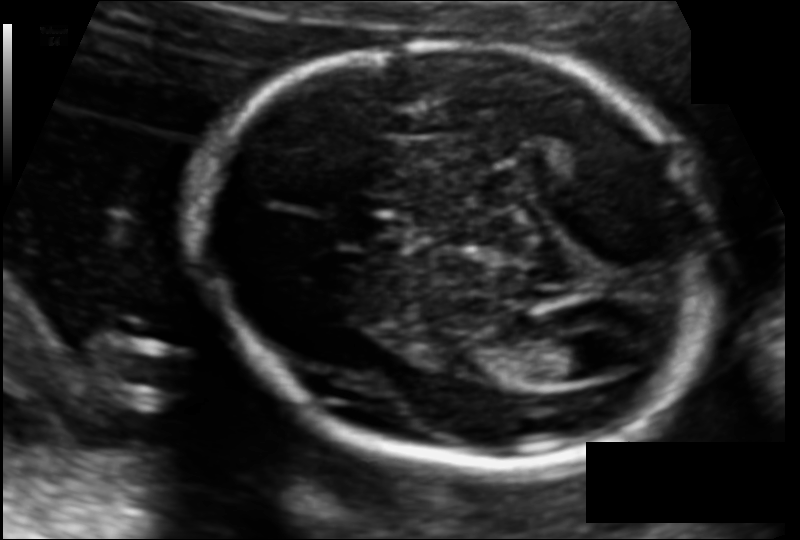
Estimate the fetal head circumference from this 2D ultrasound. Image width: 87.7 mm.

Head circumference: 167.8 mm.